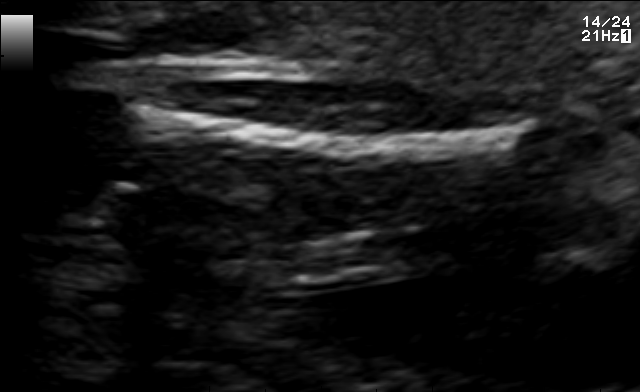
This is a 2D ultrasound frame. Does it show fetal abdomen, fetal brain, fetal femur, fetal thorax, maternal cervix, or other? If it's fetal brain and one of the three standard brain planes (trans-thalamic, trans-cerebellum, trans-ventricular), name which.

Fetal femur